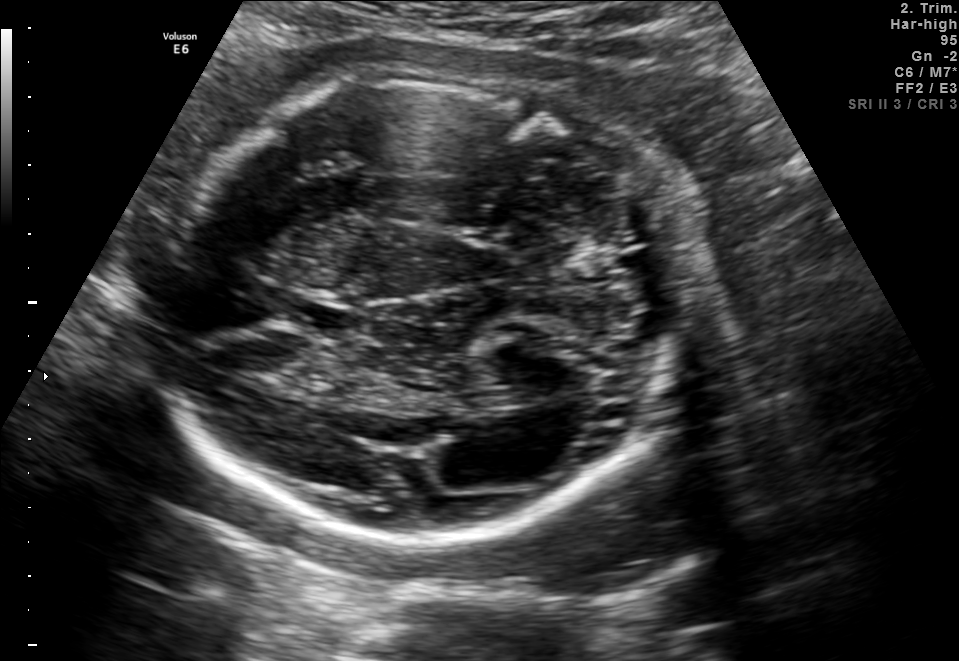
Fetal brain, trans-thalamic plane. Locate the fetal head.

Head: [156,73,679,538]